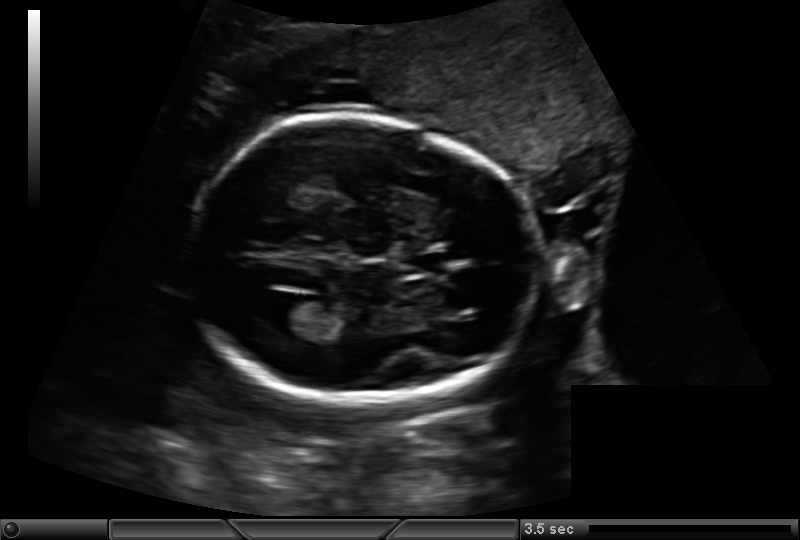
Fetal head ultrasound. Image width: 126.8 mm. Locate the fetal head and, if visible, the cavum septum pellucidum (CSP) and lateral ventricle (LV). Give bounding boxes as [x1,y1,x2,y2].

Head: [189,117,540,402]
CSP: [409,250,450,274]
Lateral ventricle: [263,293,315,336]